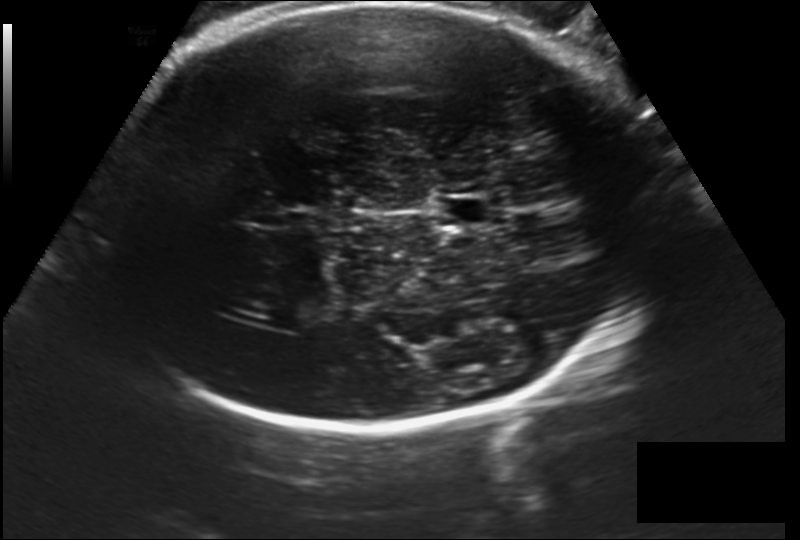
From this fetal ultrasound, estimate the head circumference (image width 162.0 mm).

Head circumference: 324.6 mm.